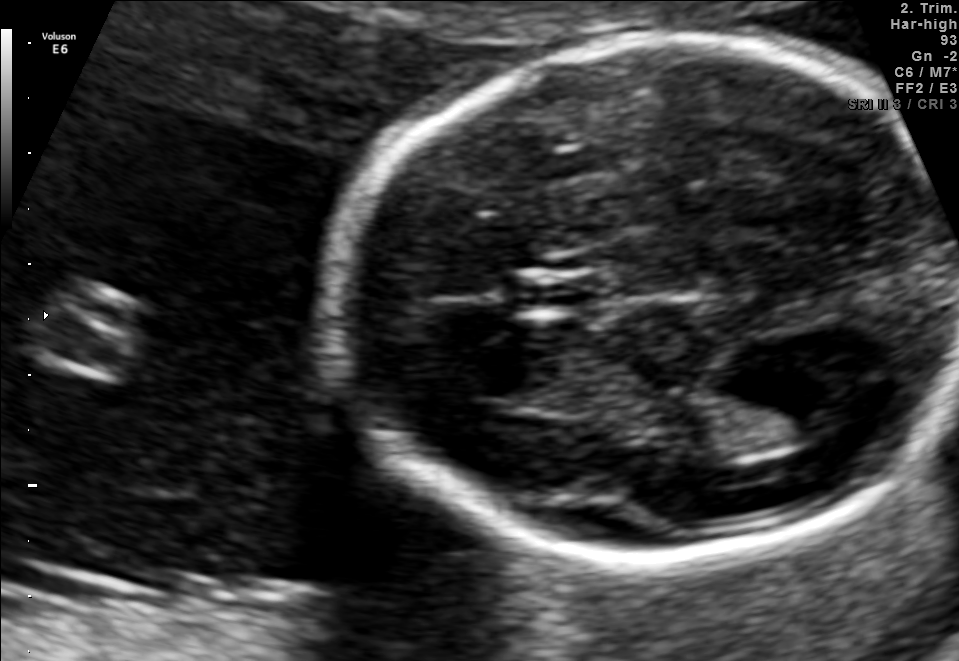
Fetal brain, trans-thalamic plane. Where is the lateral ventricle?

Lateral ventricle bounding box: [696,373,843,467]